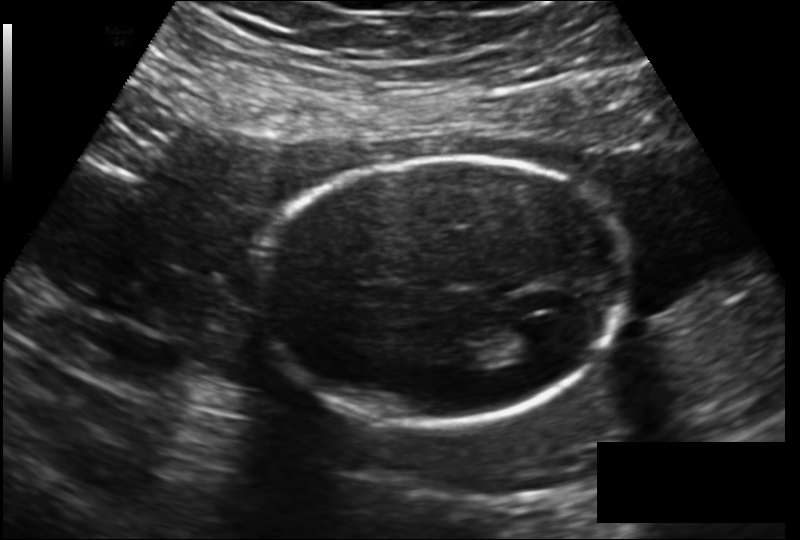
In this fetal head ultrasound, give bounding boxes for the head outline, cavum septum pellucidum (CSP), and lateral ventricle (LV), where visible. Image width: 137.8 mm.

Head: [262,154,628,425]
Lateral ventricle: [501,323,552,360]